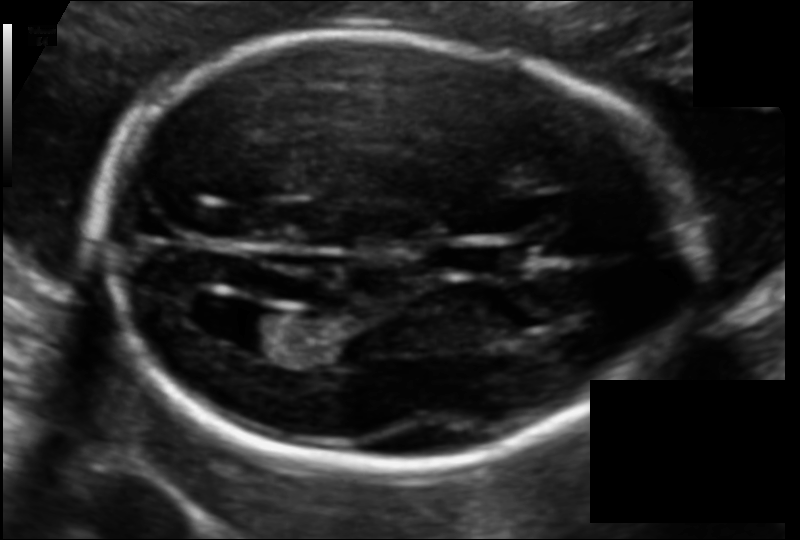
Fetal head ultrasound. Image width: 86.6 mm. Locate the fetal head.

Head: [98,33,691,471]